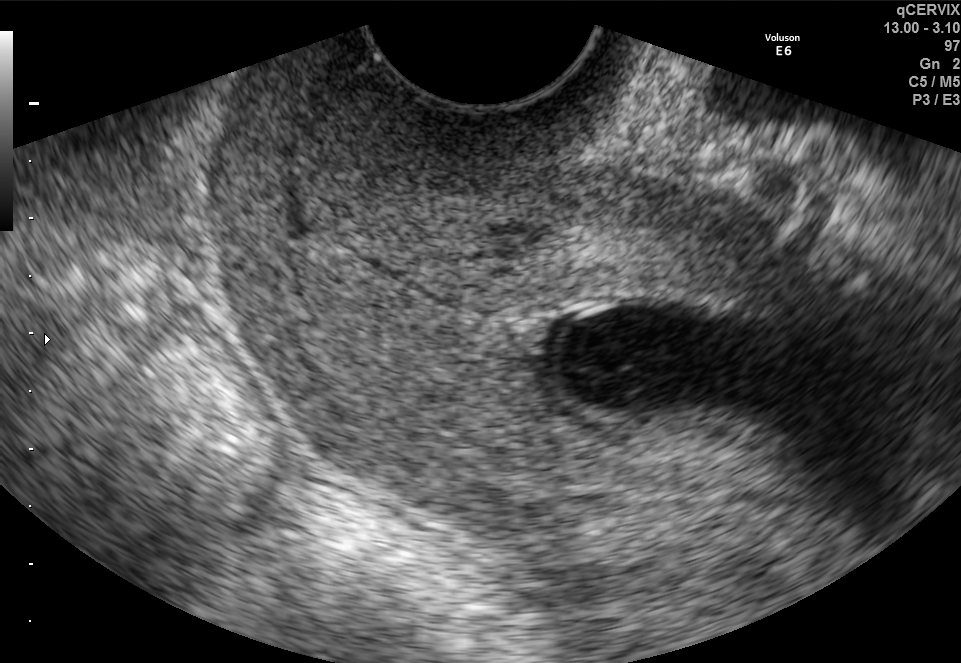
Classify this ultrasound image as one of these — fetal abdomen, fetal brain, fetal femur, fetal thorax, maternal cervix, or other. If it's fetal brain and one of the three standard brain planes (trans-thalamic, trans-cerebellum, trans-ventricular), name which.

Maternal cervix